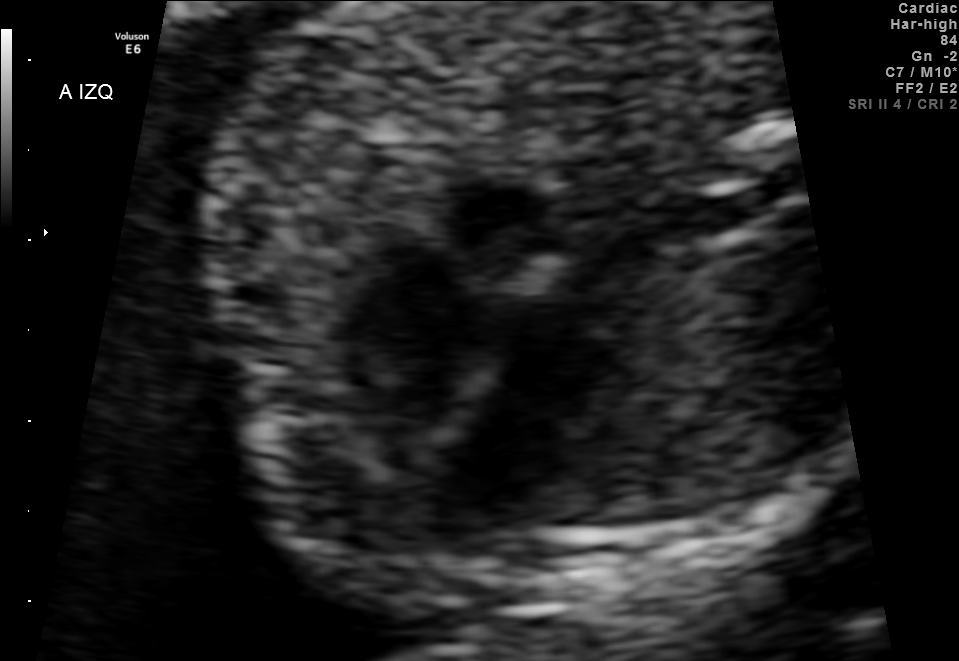
Classify this ultrasound image as one of these — fetal abdomen, fetal brain, fetal femur, fetal thorax, maternal cervix, or other. If it's fetal brain and one of the three standard brain planes (trans-thalamic, trans-cerebellum, trans-ventricular), name which.

Fetal thorax